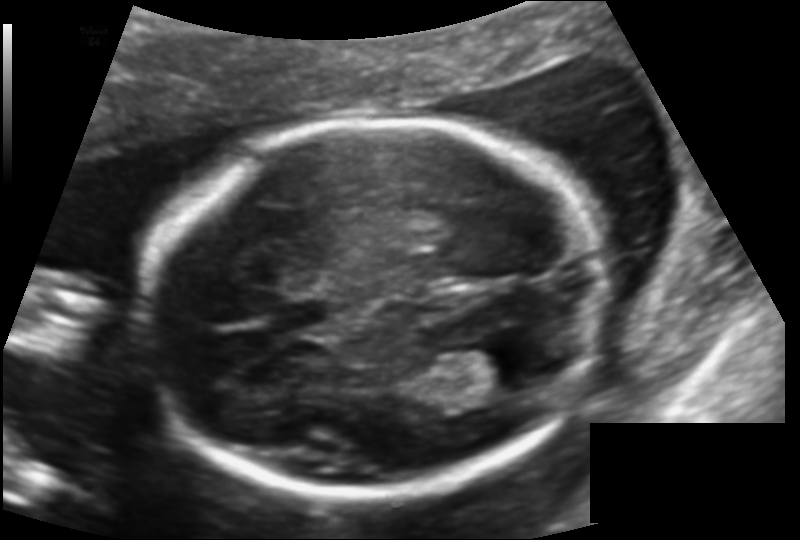
Fetal head ultrasound. Image width: 105.2 mm. Locate the fetal head.

Head: [147,118,603,495]